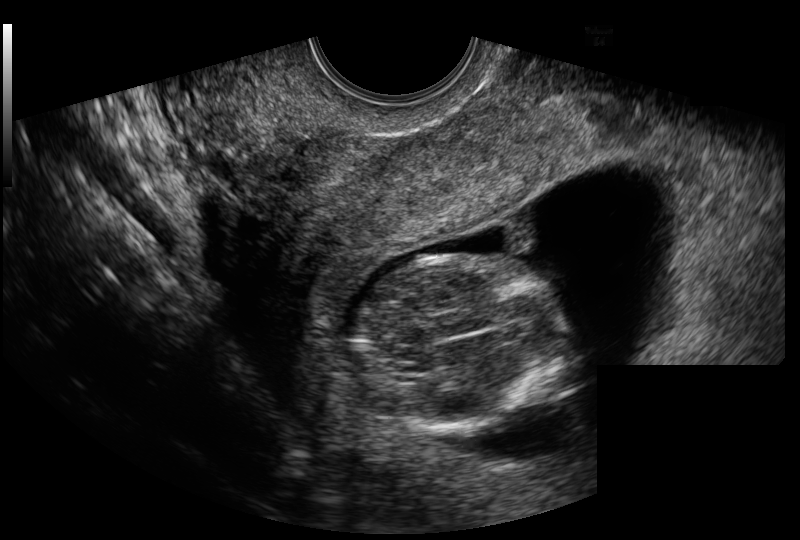
Estimate the fetal head circumference from this 2D ultrasound.

Head circumference: 82.6 mm (image width 103.2 mm).